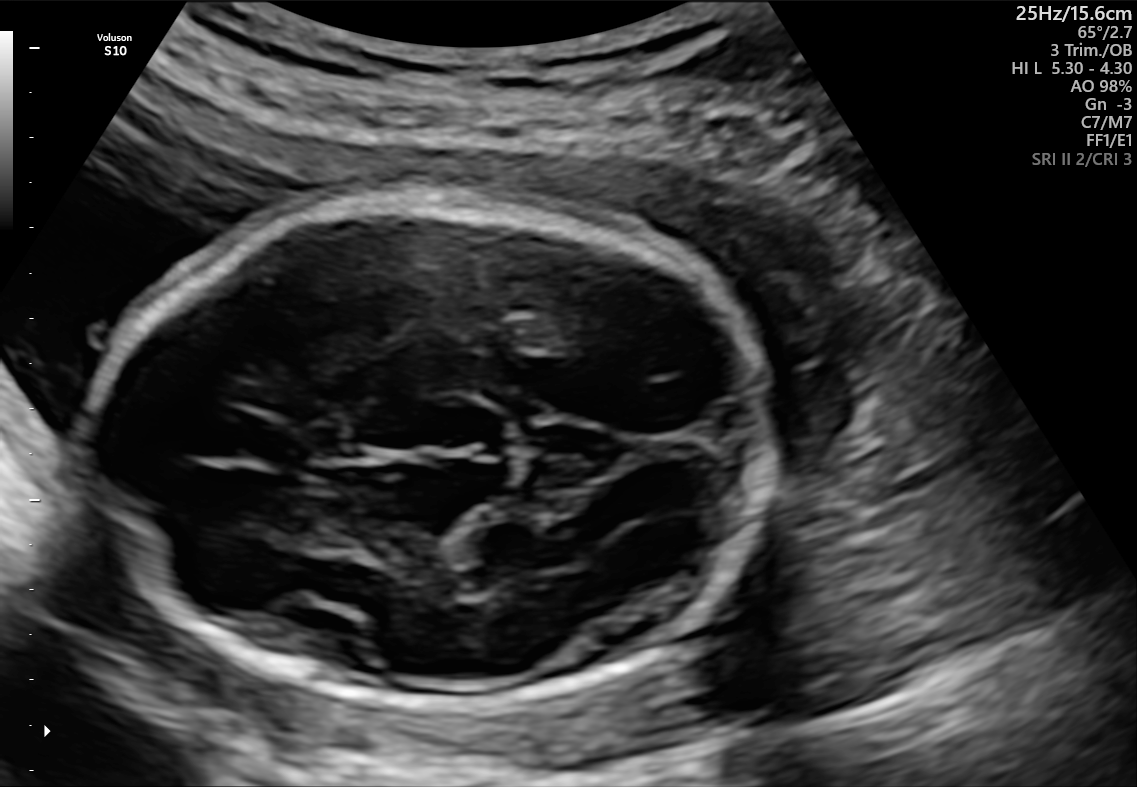
Fetal brain, trans-thalamic plane. Give [x1,y1,x2,y2] bounding boxes for each visible structure among: fetal head, CSP, LV.

Head: [88,193,772,704]